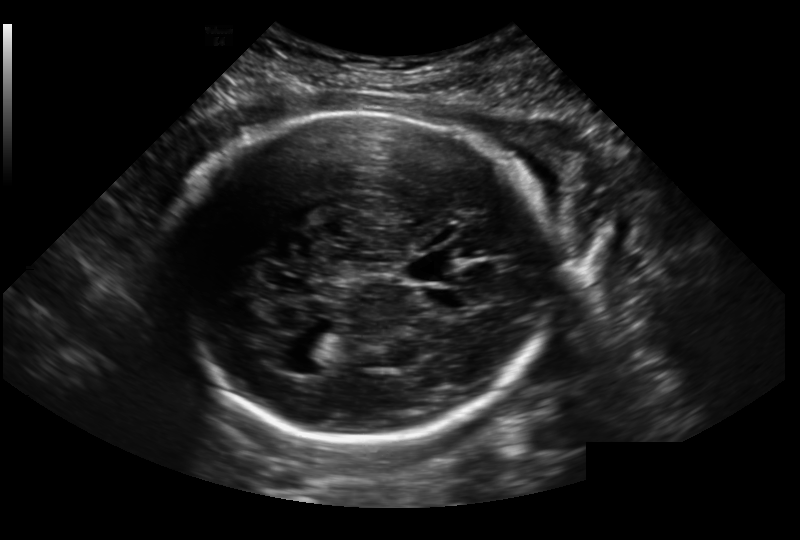
In this fetal head ultrasound, give the bounding box of the cavum septum pellucidum. Image width: 188.7 mm.

[407,255,452,284]